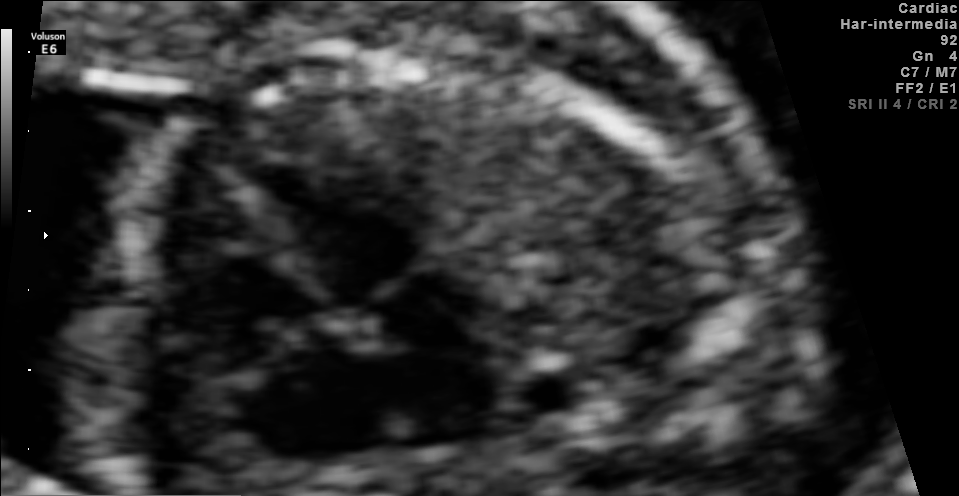
This is a 2D ultrasound frame. Does it show fetal abdomen, fetal brain, fetal femur, fetal thorax, maternal cervix, or other? If it's fetal brain and one of the three standard brain planes (trans-thalamic, trans-cerebellum, trans-ventricular), name which.

Fetal thorax